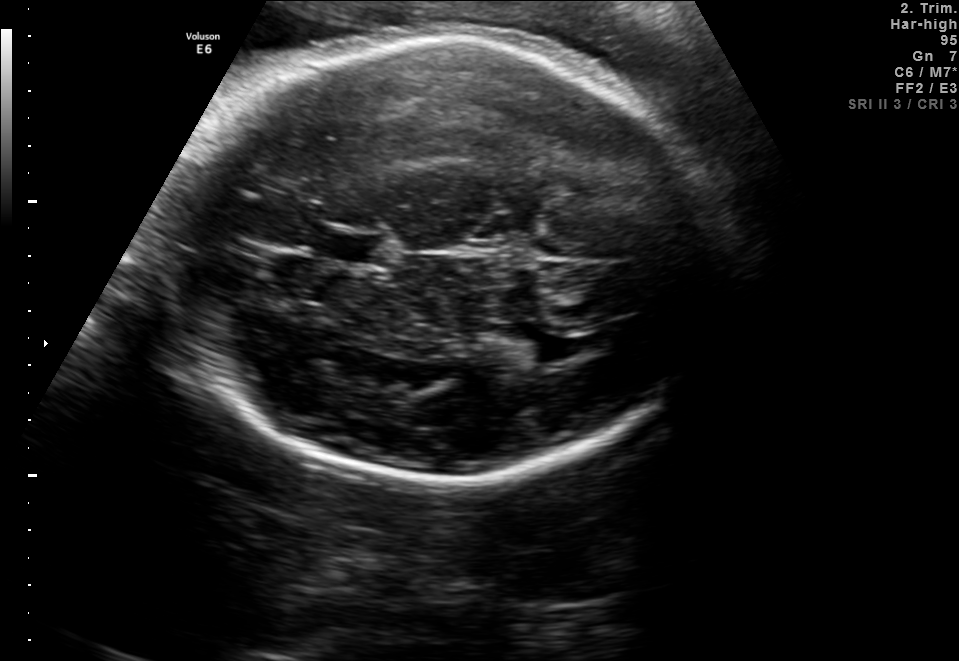
Fetal brain, trans-thalamic plane. Locate the lateral ventricle.

Lateral ventricle: [496,330,561,365]